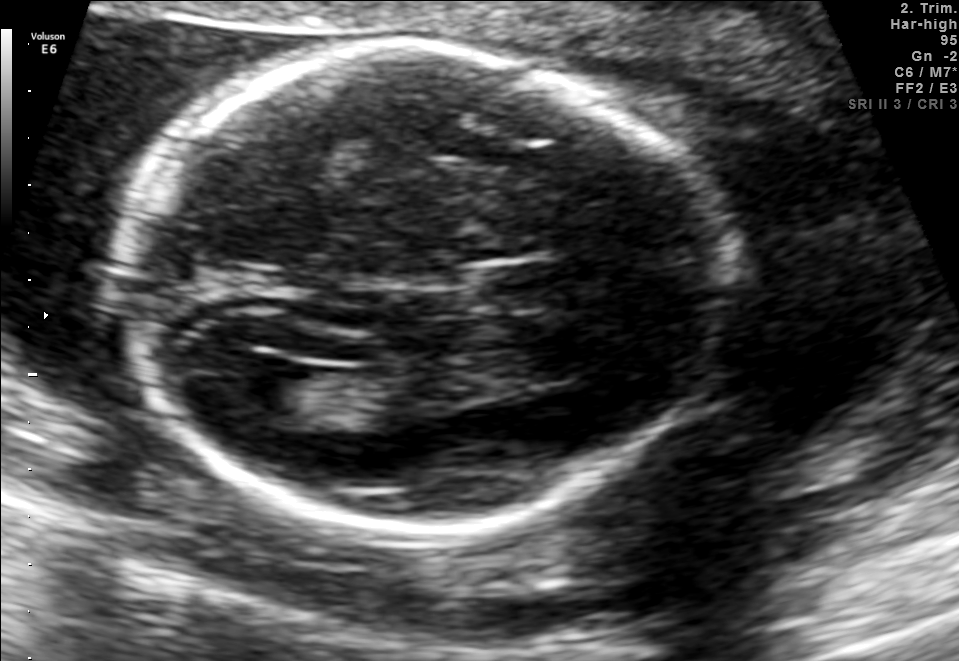
Fetal brain, trans-ventricular plane. Where is the lateral ventricle?

Lateral ventricle bounding box: [221,359,313,418]